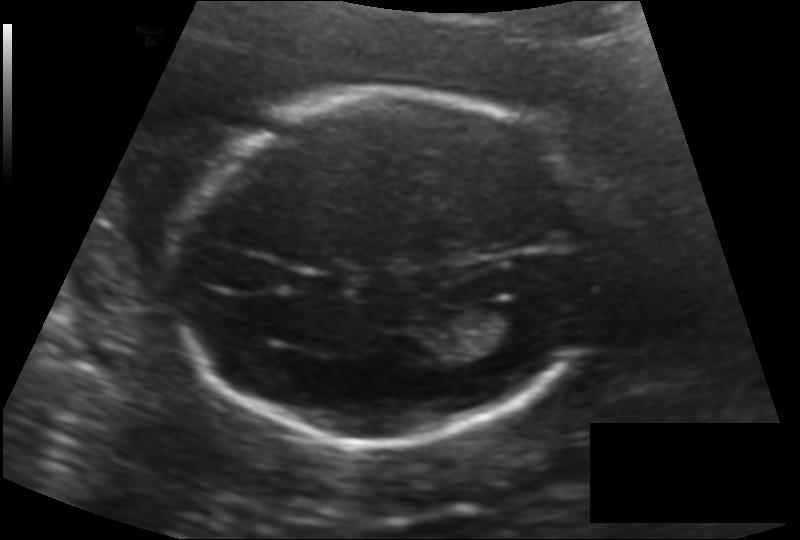
Measure the fetal head circumference shown in this ultrasound image. Image width: 112.2 mm.

Head circumference: 176.6 mm.